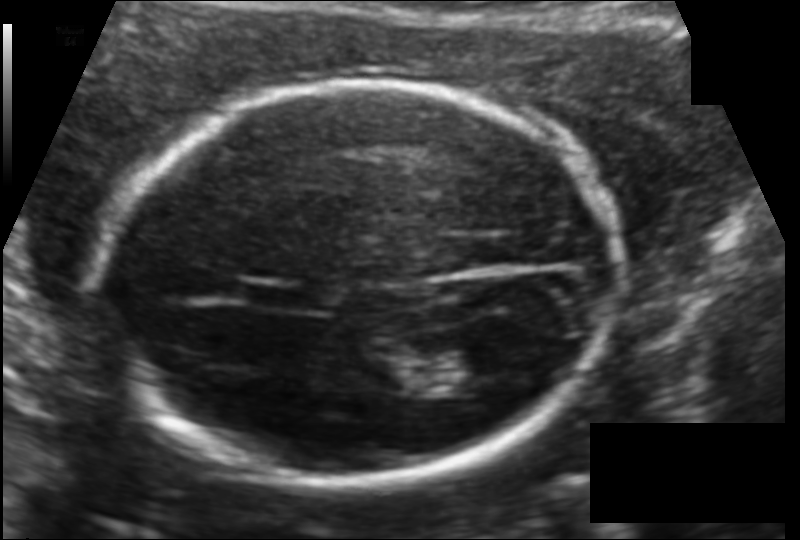
In this fetal head ultrasound, give the bounding box of the cavum septum pellucidum. Image width: 96.7 mm.

[244,277,316,314]